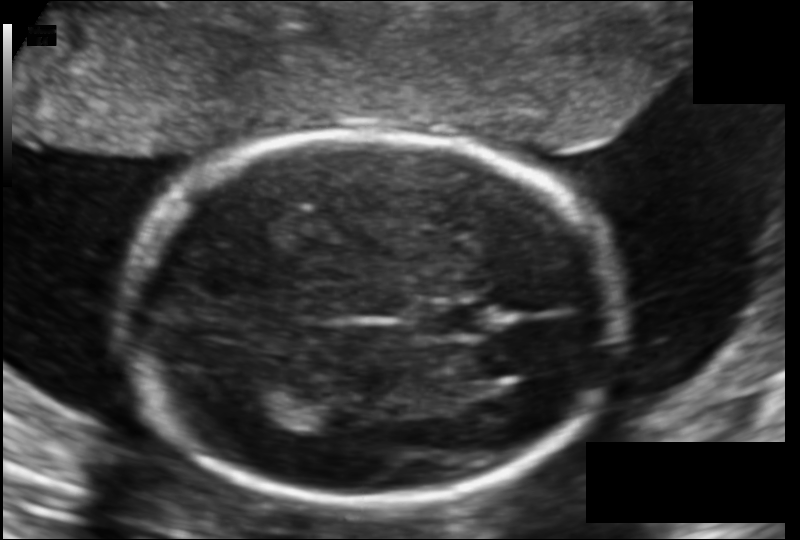
In this fetal head ultrasound, give the bounding box of the cavum septum pellucidum. Image width: 98.4 mm.

[413,303,489,340]